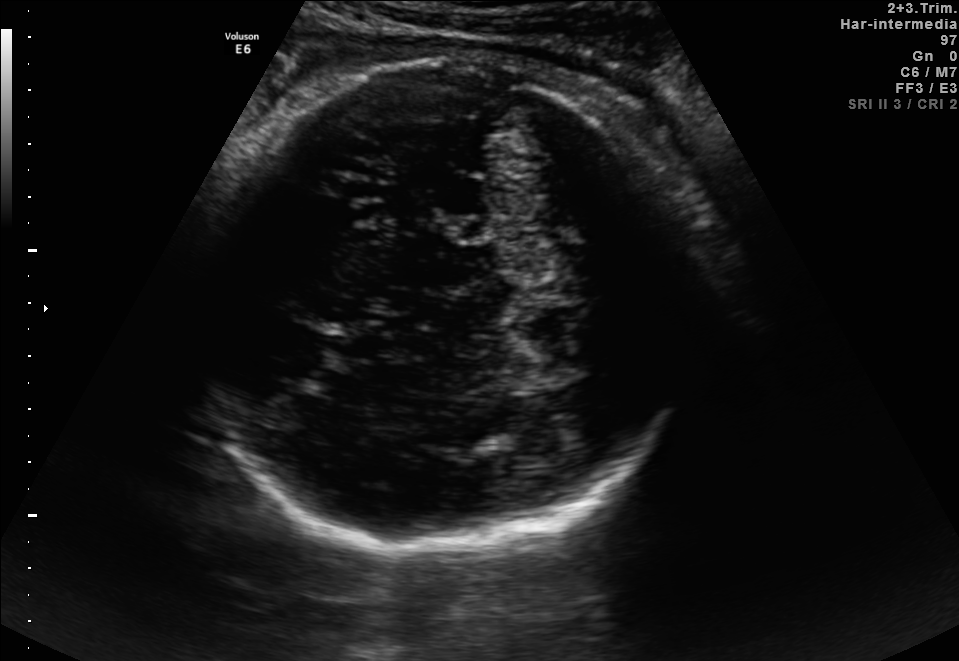
Fetal brain, trans-thalamic plane. Give [x1,y1,x2,y2] bounding boxes for each visible structure among: fetal head, CSP, LV.

Head: [198,57,701,558]